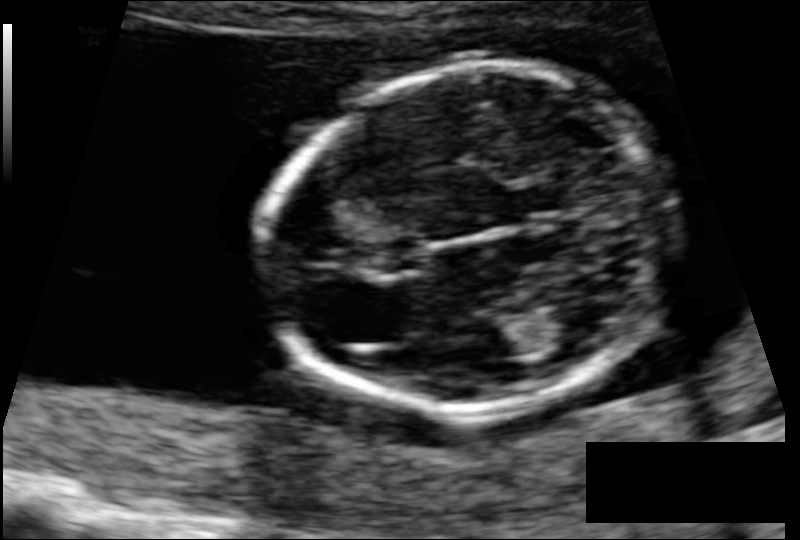
Measure the fetal head circumference shown in this ultrasound image. Image width: 70.5 mm.

Head circumference: 106.5 mm.